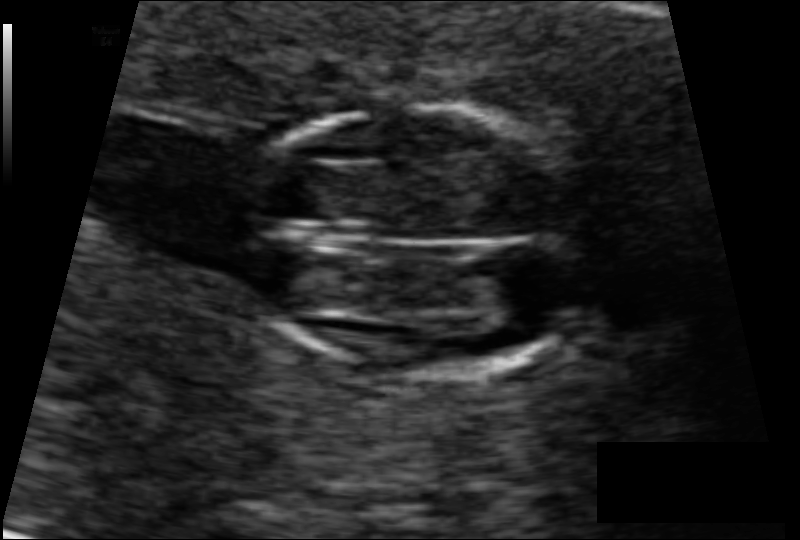
In this fetal head ultrasound, give the bounding box of the fetal head. Image width: 60.3 mm.

[239,108,582,375]